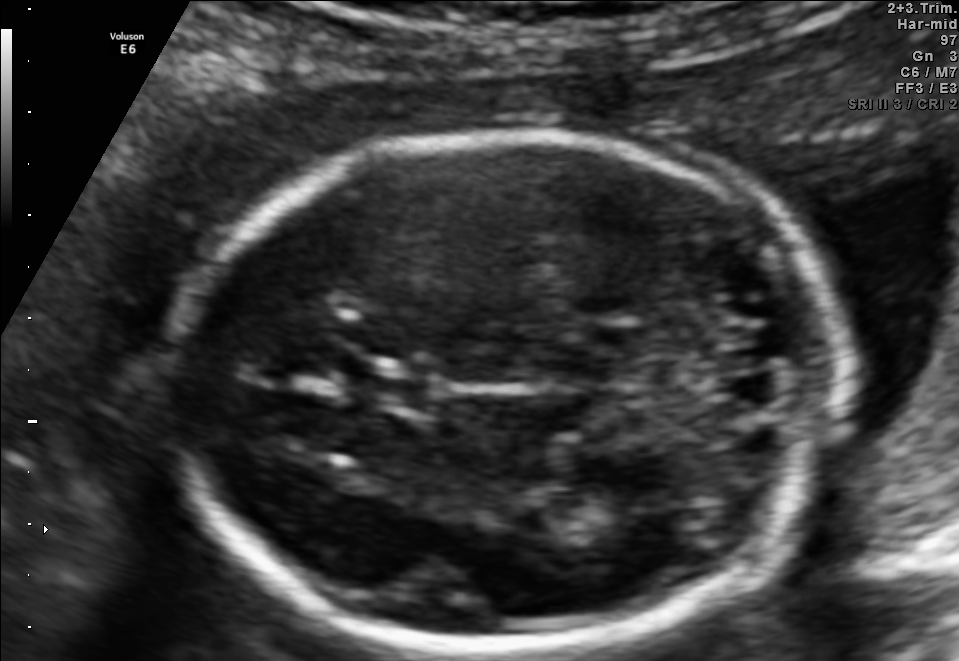
Fetal brain, trans-thalamic plane. Locate the fetal head and, if visible, the cavum septum pellucidum (CSP) and lateral ventricle (LV). Give bounding boxes as [x1,y1,x2,y2].

Head: [168,135,849,648]
CSP: [353,366,438,413]